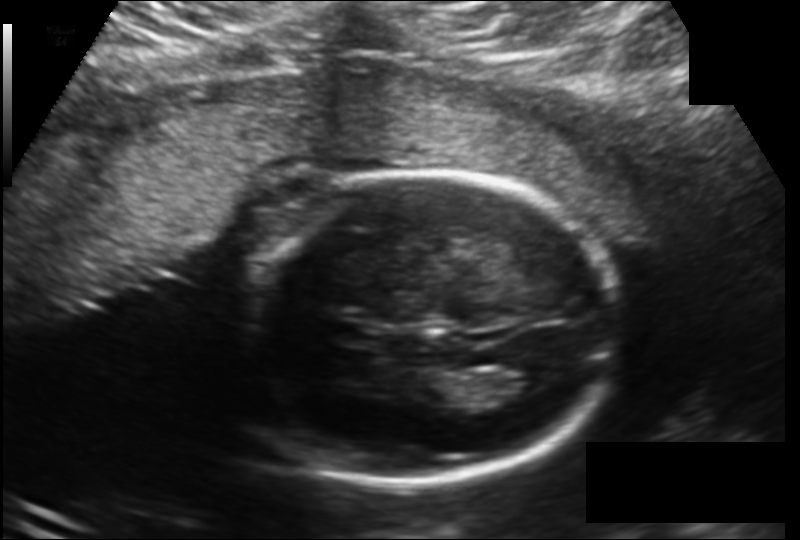
Fetal head ultrasound. Image width: 132.4 mm. Where is the fetal head?

Head bounding box: [226,174,621,482]